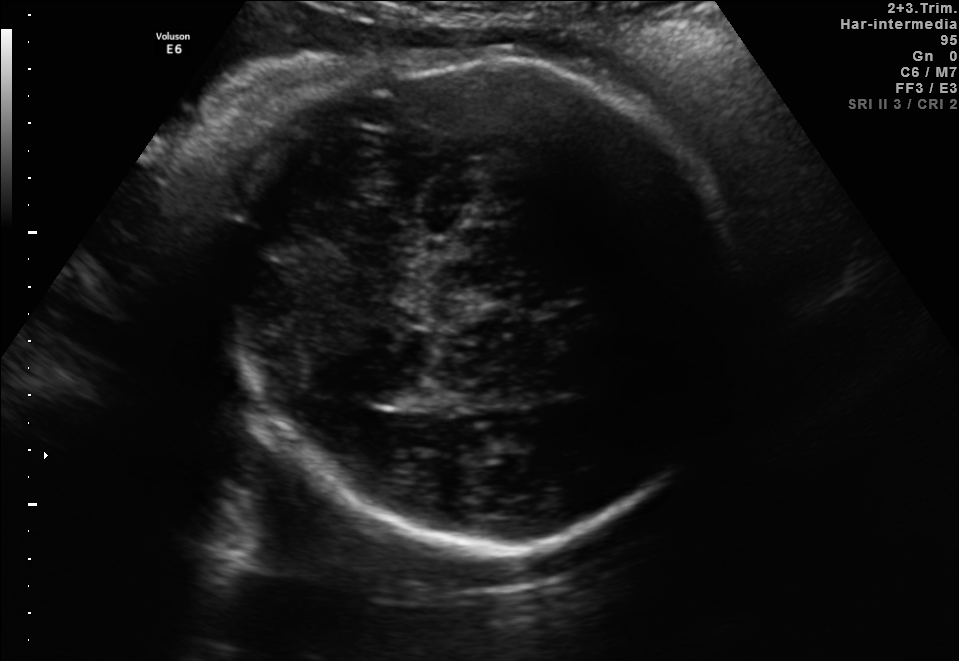
In this fetal brain, trans-thalamic plane, give the bounding box of the fetal head.

[218,56,735,549]